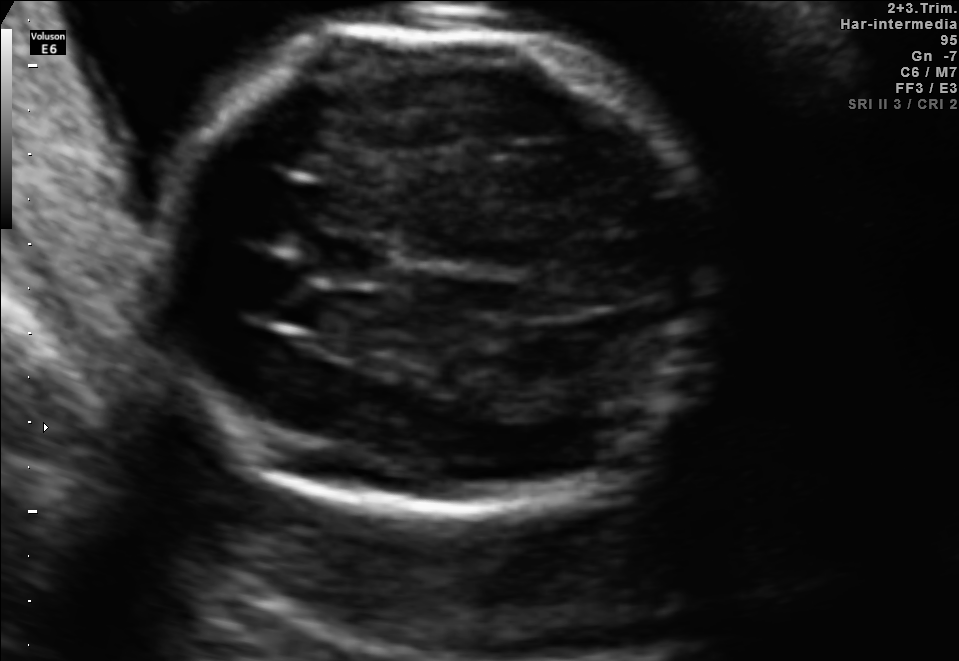
Fetal brain, trans-thalamic plane. Locate the fetal head.

Head: [143,26,710,519]